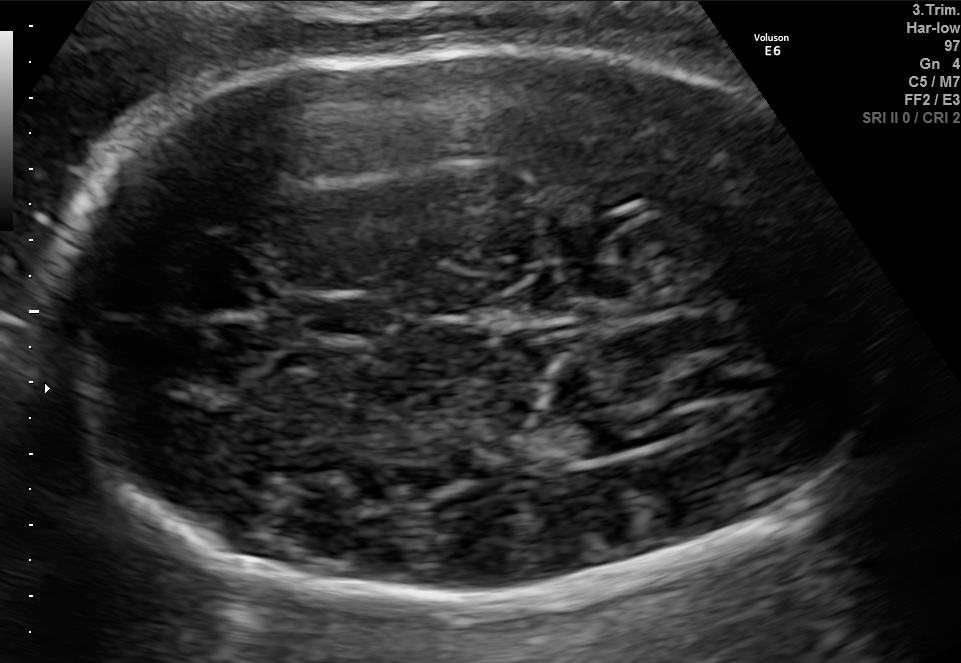
Fetal brain, trans-thalamic plane. Where is the fetal head?

Head bounding box: [39,46,870,589]